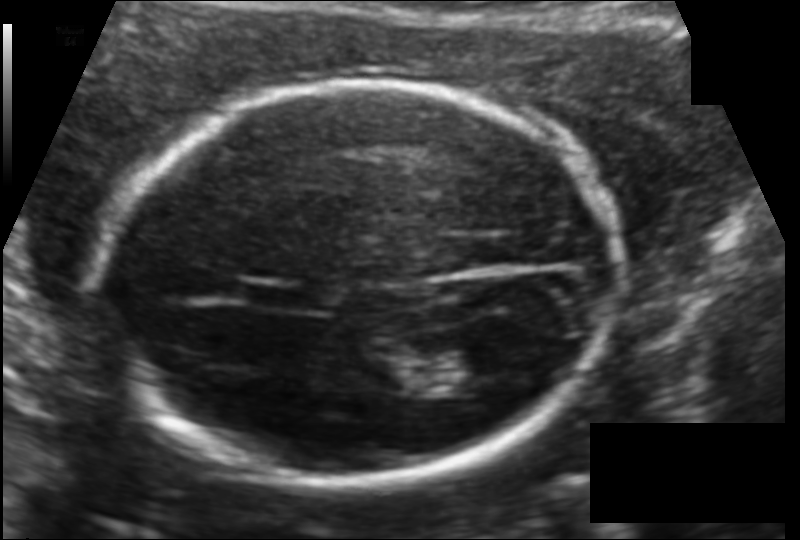
Estimate the fetal head circumference from this 2D ultrasound. Image width: 96.7 mm.

Head circumference: 182.2 mm.